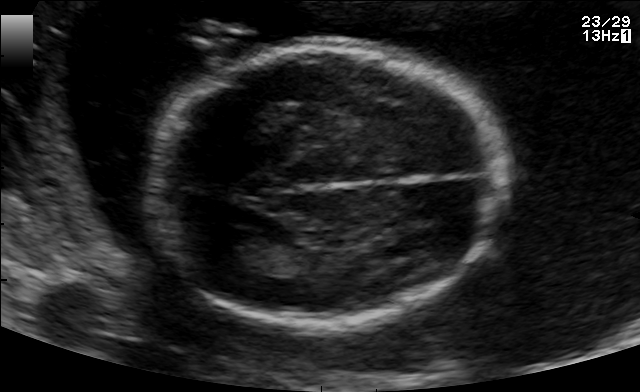
In this fetal brain, trans-thalamic plane, give bounding boxes for the head outline, cavum septum pellucidum (CSP), and lateral ventricle (LV), where visible.

Head: [149,44,509,326]
Lateral ventricle: [213,222,282,273]